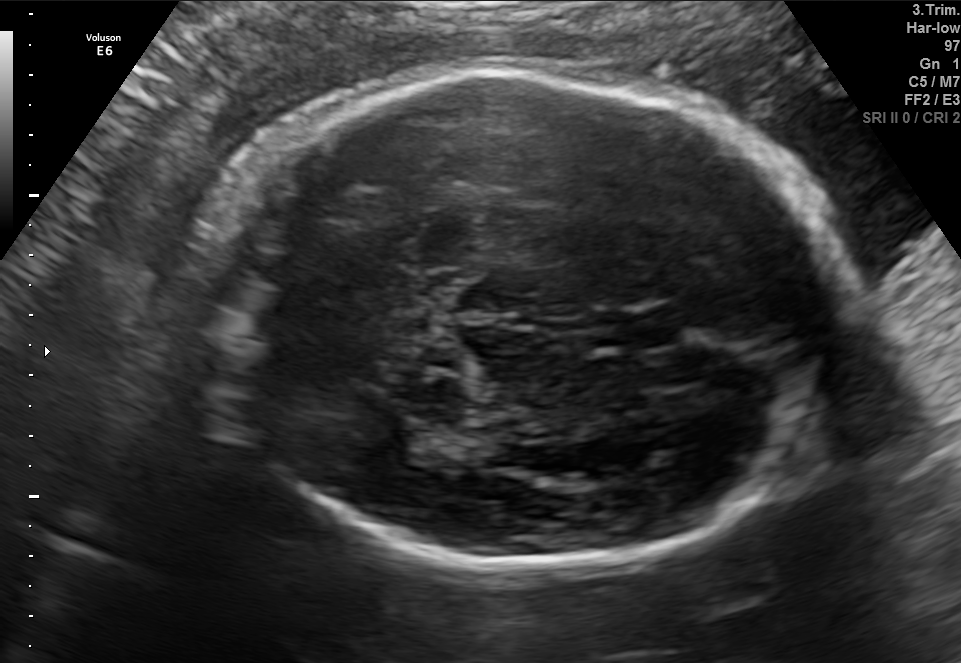
In this fetal brain, trans-thalamic plane, give bounding boxes for the head outline, cavum septum pellucidum (CSP), and lateral ventricle (LV), where visible.

Head: [196,64,841,565]
CSP: [590,310,676,351]